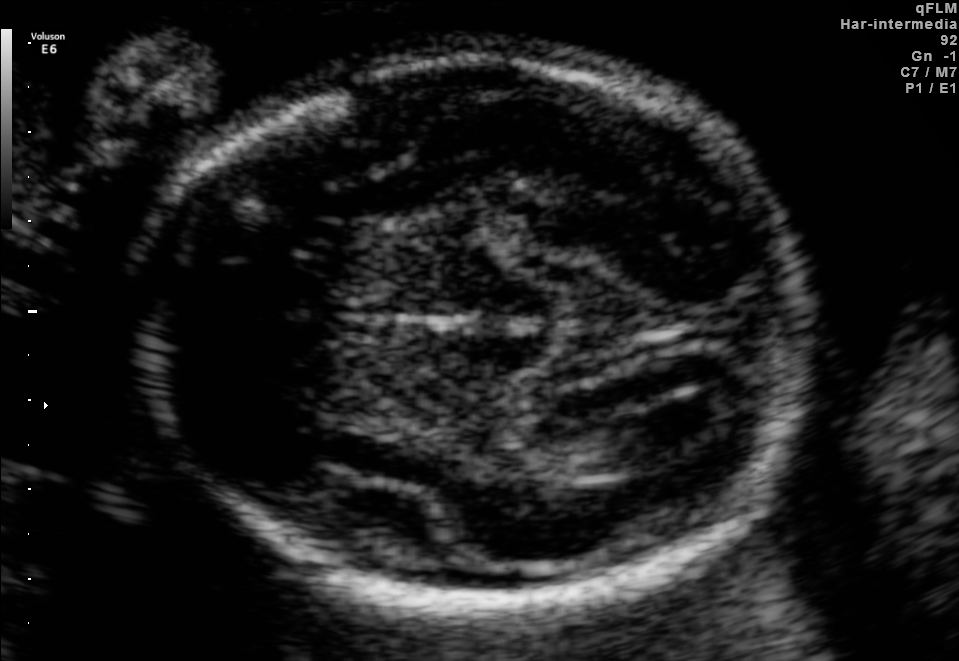
Which standard ultrasound plane is shown: fetal abdomen, fetal brain, fetal femur, fetal thorax, maternal cervix, or other? If it's fetal brain and one of the three standard brain planes (trans-thalamic, trans-cerebellum, trans-ventricular), name which.

Fetal brain (trans-thalamic plane)